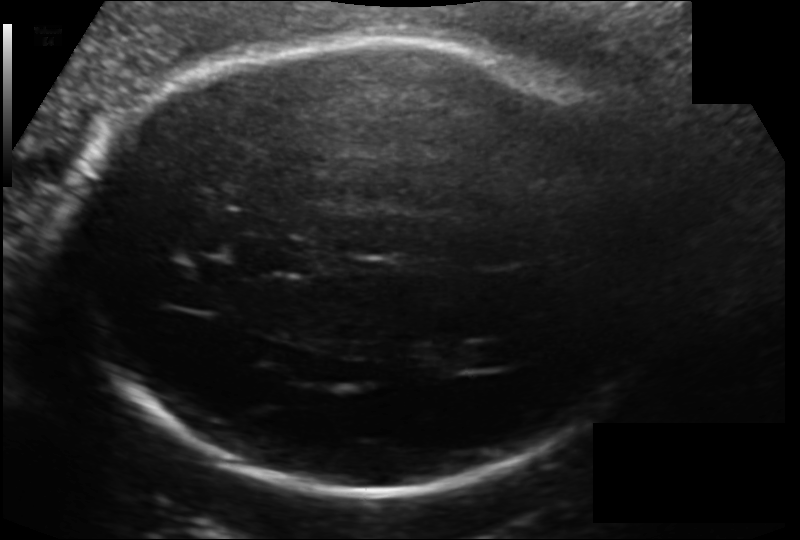
From this fetal ultrasound, estimate the head circumference (image width 123.2 mm).

Head circumference: 261.2 mm.